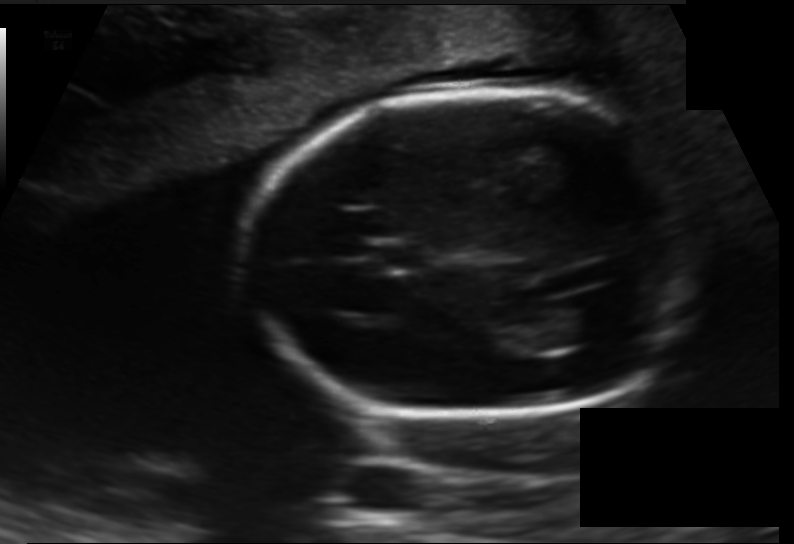
Estimate the fetal head circumference from this 2D ultrasound. Image width: 109.8 mm.

Head circumference: 171.2 mm.